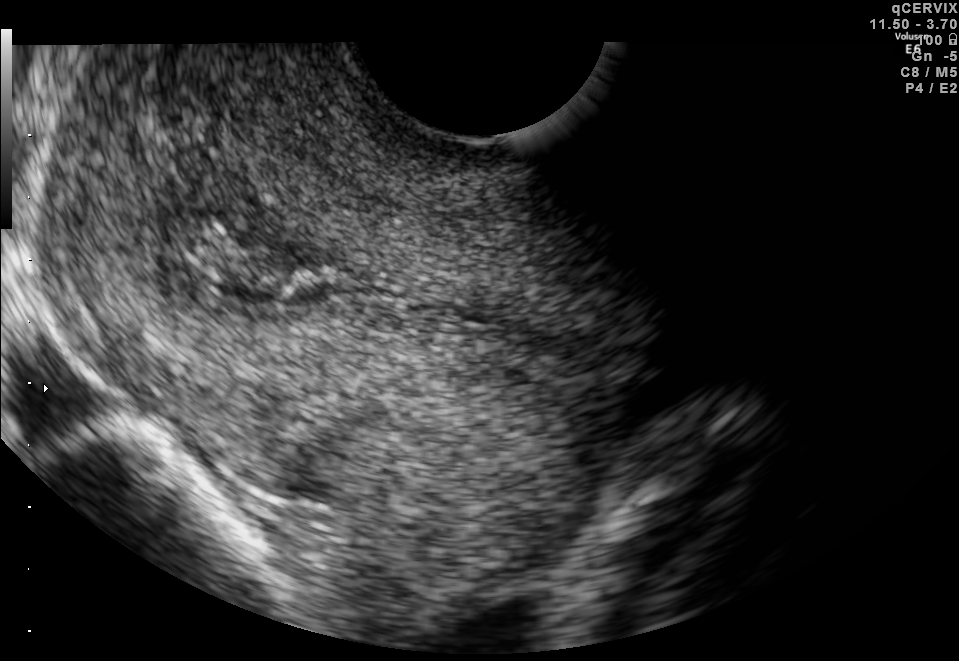
Which standard ultrasound plane is shown: fetal abdomen, fetal brain, fetal femur, fetal thorax, maternal cervix, or other? If it's fetal brain and one of the three standard brain planes (trans-thalamic, trans-cerebellum, trans-ventricular), name which.

Maternal cervix